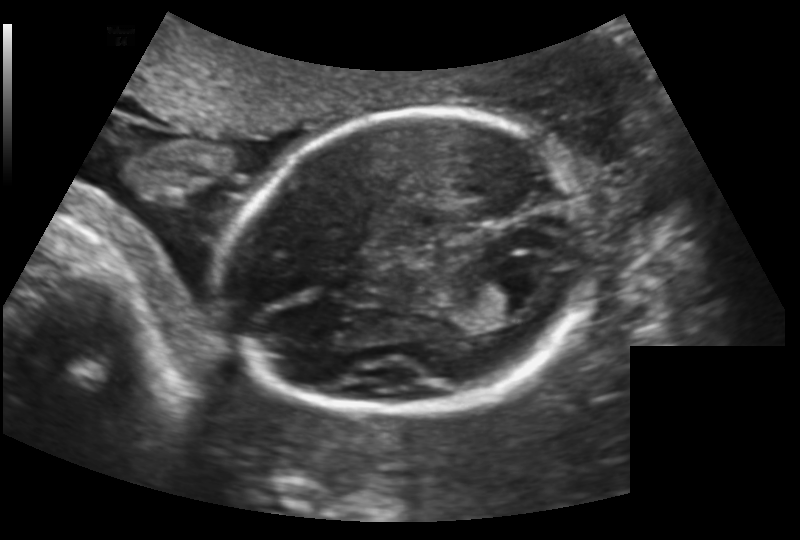
In this fetal head ultrasound, give bounding boxes for the head outline, cavum septum pellucidum (CSP), and lateral ventricle (LV), where visible. Image width: 127.5 mm.

Head: [227,110,598,415]
Lateral ventricle: [485,261,561,322]